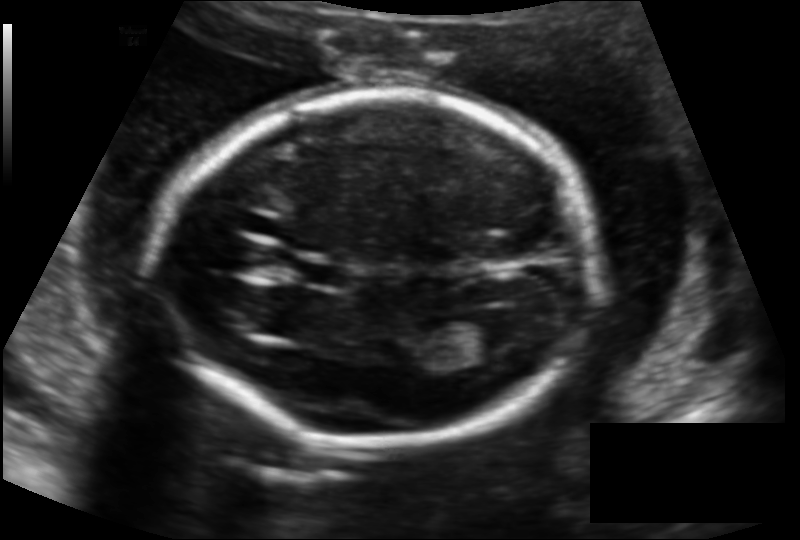
Fetal head ultrasound. Image width: 108.6 mm. Give [x1,y1,x2,y2] bounding boxes for each visible structure among: fetal head, CSP, LV.

Head: [160,91,595,444]
CSP: [300,258,352,291]
Lateral ventricle: [457,306,528,359]